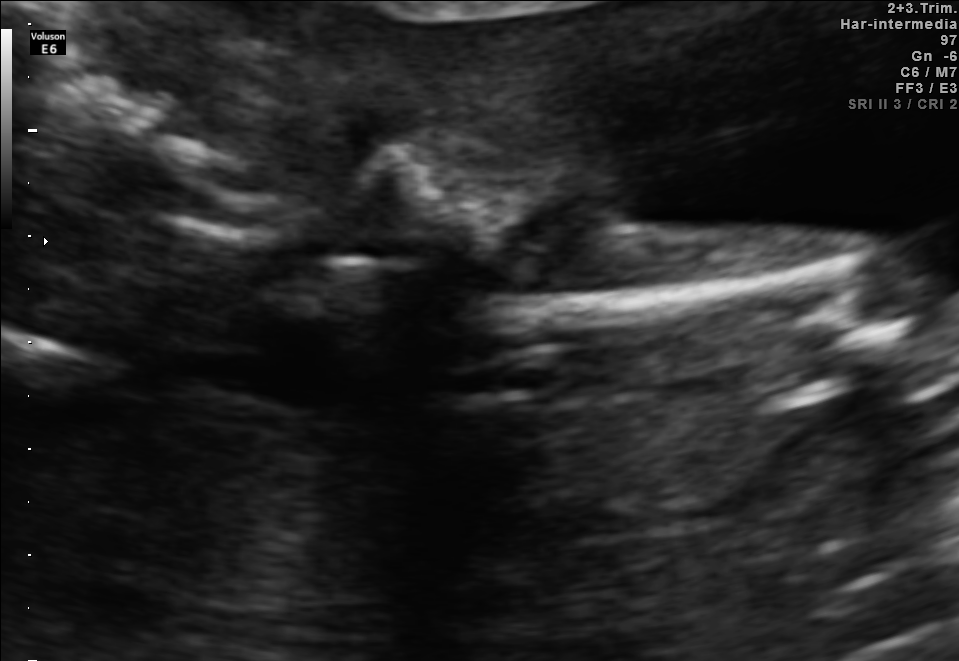
Classify this ultrasound image as one of these — fetal abdomen, fetal brain, fetal femur, fetal thorax, maternal cervix, or other. If it's fetal brain and one of the three standard brain planes (trans-thalamic, trans-cerebellum, trans-ventricular), name which.

Fetal femur